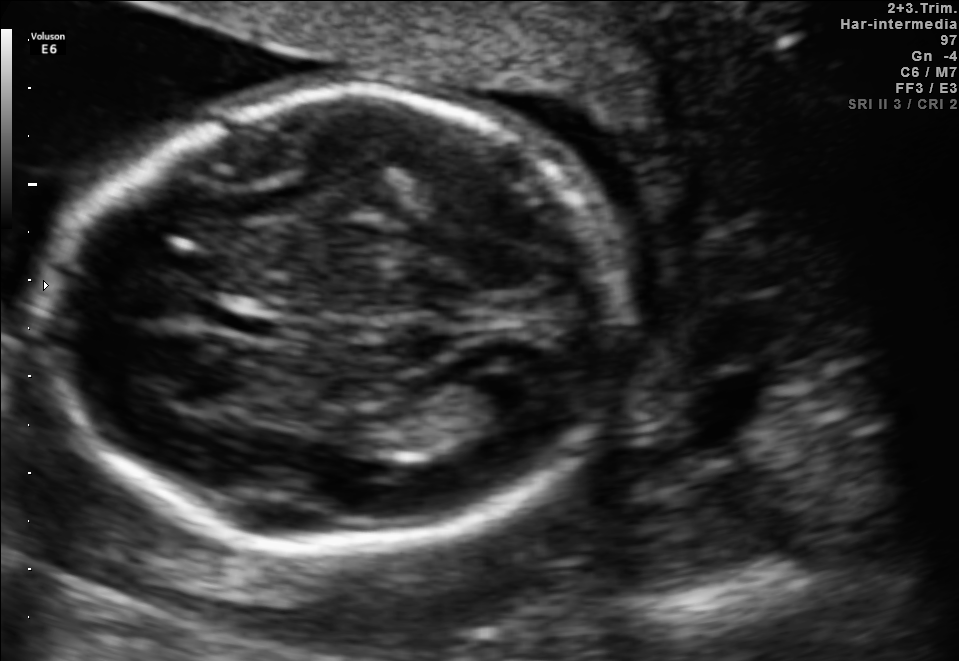
Fetal brain, trans-ventricular plane. Where is the lateral ventricle?

Lateral ventricle bounding box: [453,340,556,431]